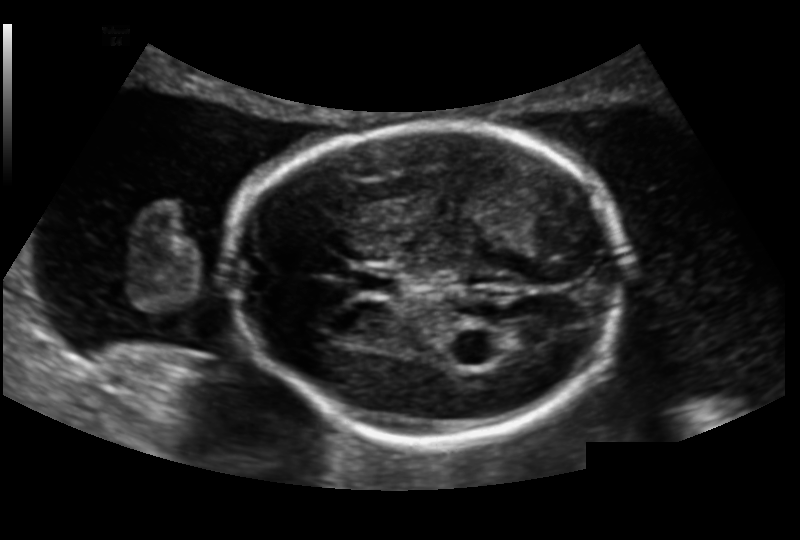
Fetal head ultrasound. Image width: 121.1 mm. Locate the fetal head.

Head: [229,123,626,444]